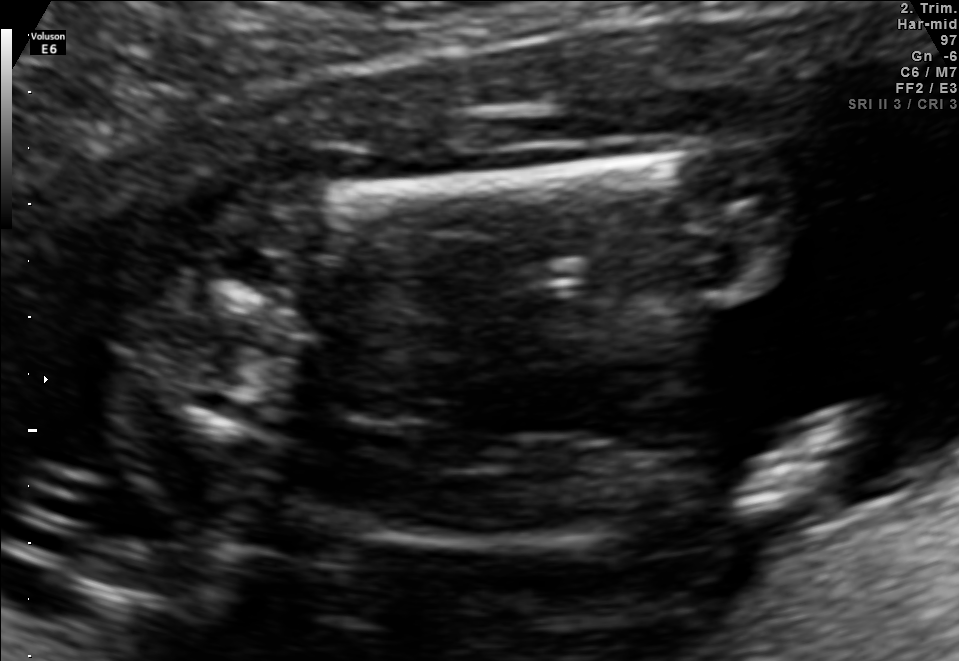
Which standard ultrasound plane is shown: fetal abdomen, fetal brain, fetal femur, fetal thorax, maternal cervix, or other? If it's fetal brain and one of the three standard brain planes (trans-thalamic, trans-cerebellum, trans-ventricular), name which.

Fetal femur